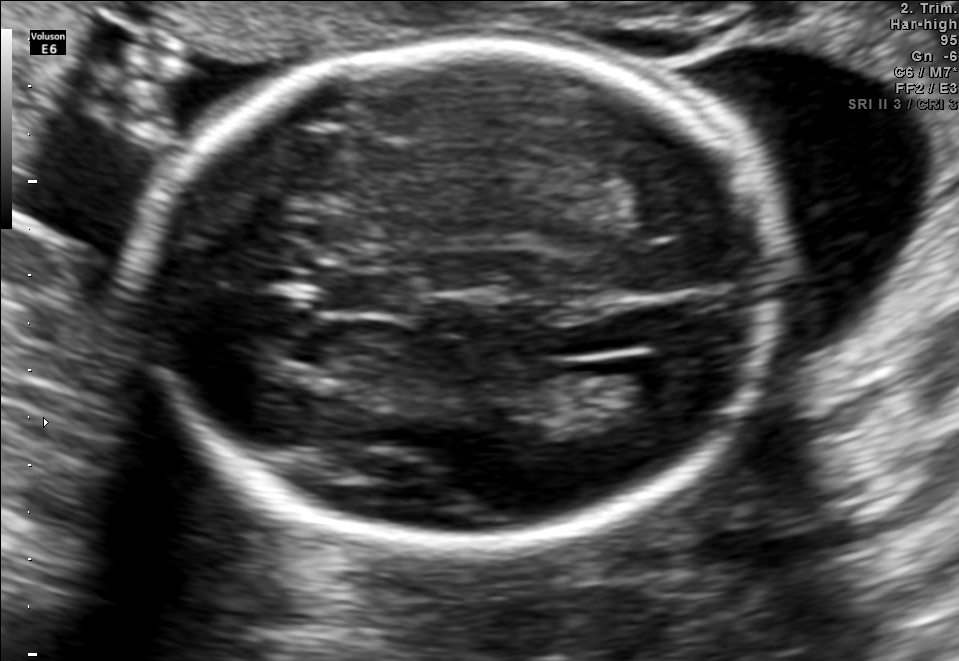
Fetal brain, trans-ventricular plane. Locate the fetal head and, if visible, the cavum septum pellucidum (CSP) and lateral ventricle (LV). Give bounding boxes as [x1,y1,x2,y2].

Head: [127,35,798,562]
CSP: [322,269,414,317]
Lateral ventricle: [618,355,708,414]